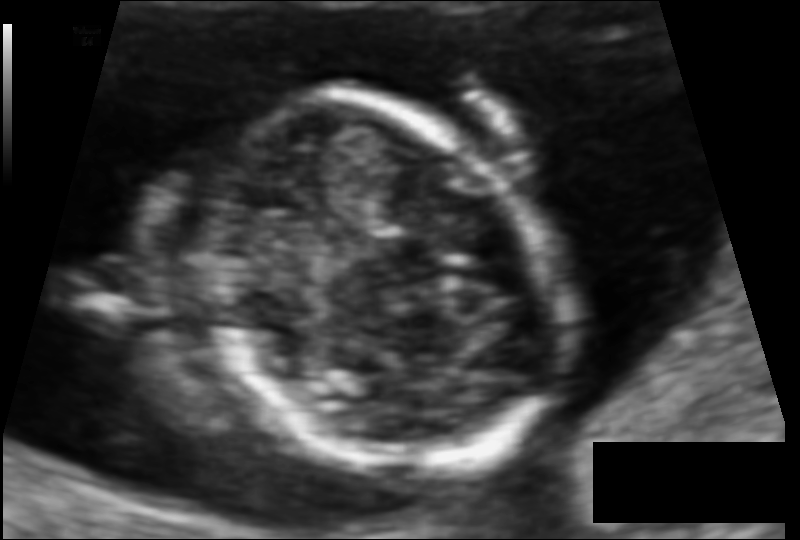
From this fetal ultrasound, estimate the head circumference (image width 68.0 mm).

Head circumference: 98.9 mm.